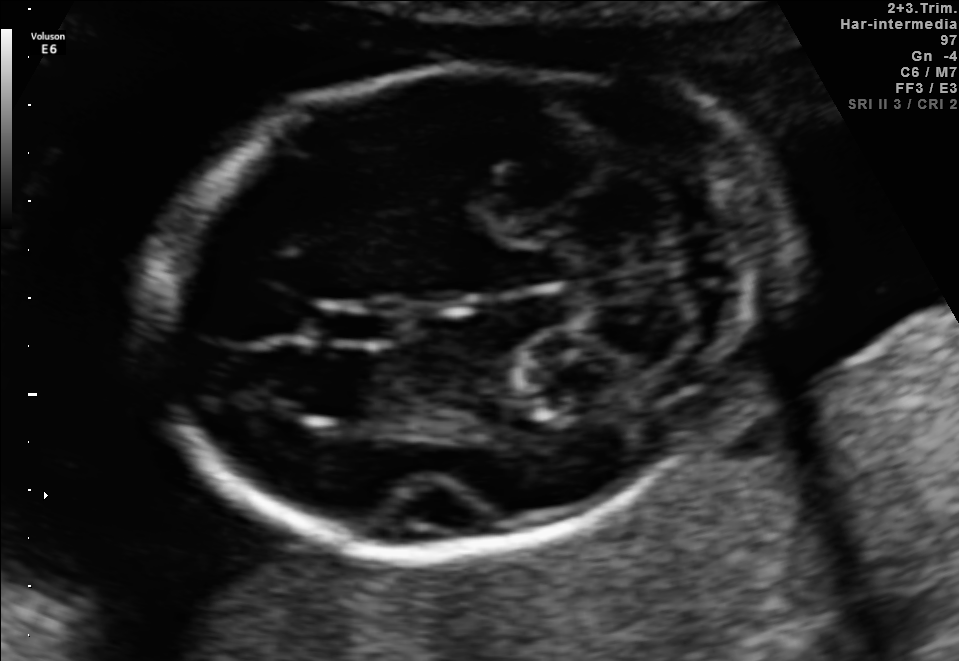
Fetal brain, trans-cerebellum plane. Where is the cavum septum pellucidum?

CSP bounding box: [320,306,395,343]